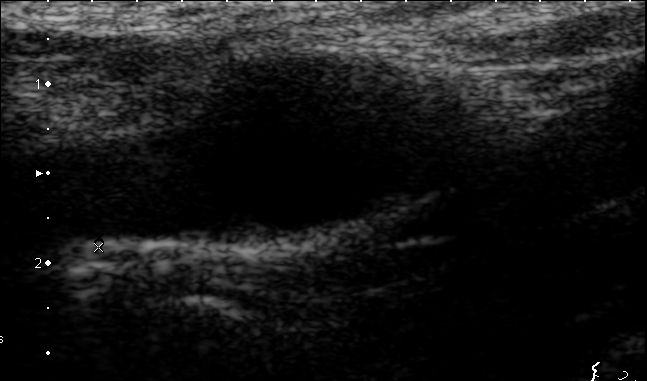
Classify this ultrasound image as one of these — fetal abdomen, fetal brain, fetal femur, fetal thorax, maternal cervix, or other. If it's fetal brain and one of the three standard brain planes (trans-thalamic, trans-cerebellum, trans-ventricular), name which.

Other